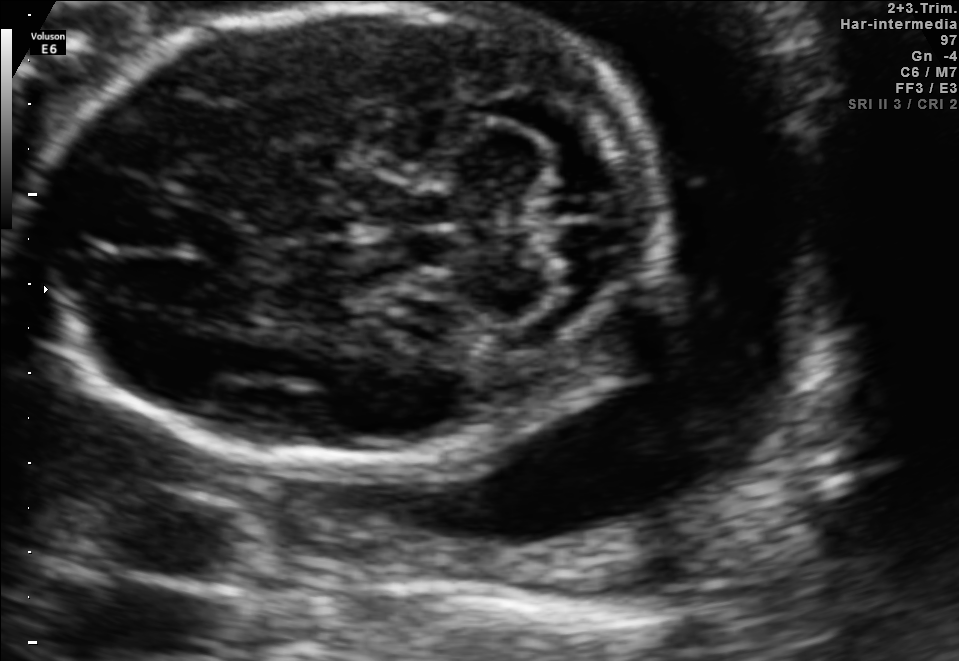
Fetal brain, trans-cerebellum plane. Where is the fetal head?

Head bounding box: [39,3,664,472]